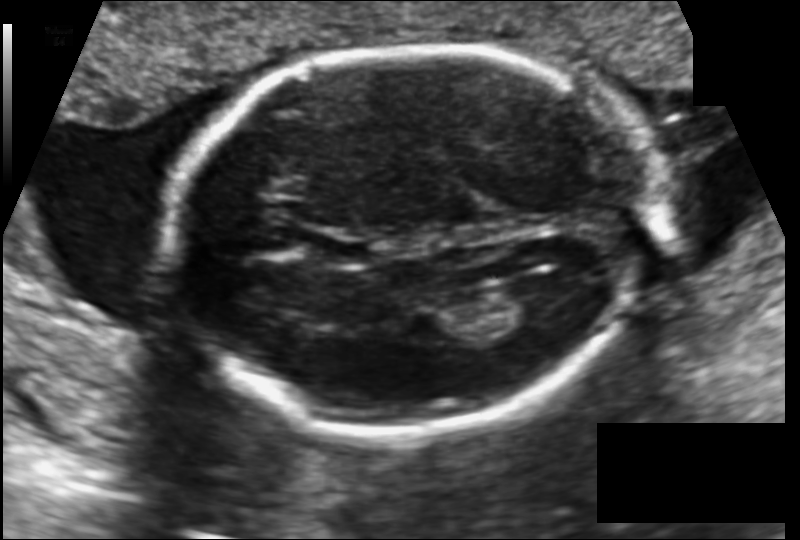
In this fetal head ultrasound, give the bounding box of the lateral ventricle. Image width: 106.0 mm.

[490,272,572,332]